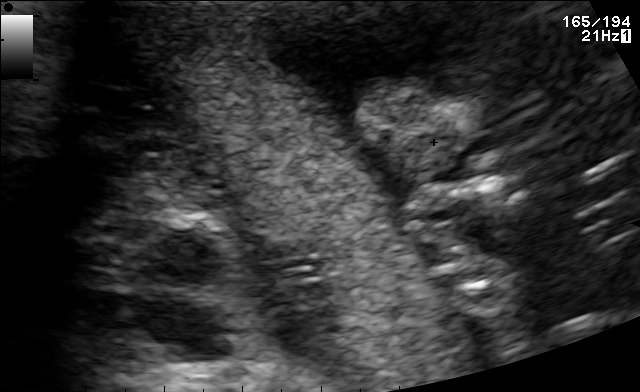
Which standard ultrasound plane is shown: fetal abdomen, fetal brain, fetal femur, fetal thorax, maternal cervix, or other? If it's fetal brain and one of the three standard brain planes (trans-thalamic, trans-cerebellum, trans-ventricular), name which.

Other